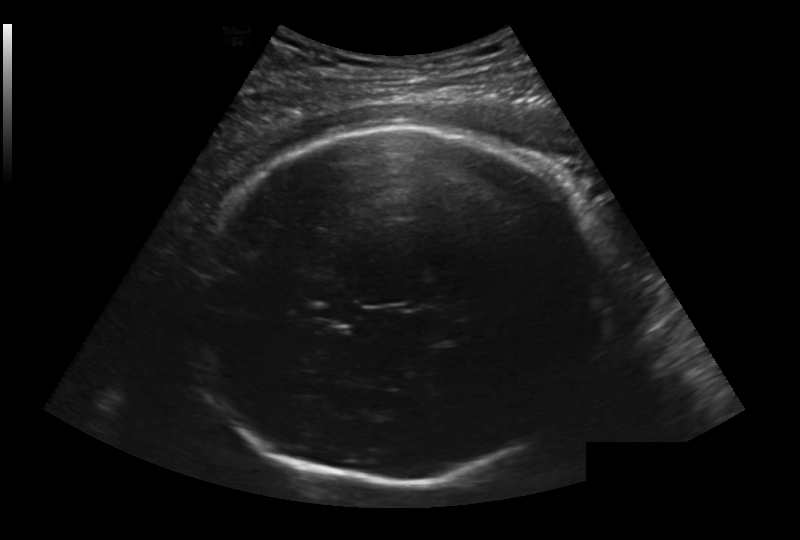
Estimate the fetal head circumference from this 2D ultrasound. Image width: 188.7 mm.

Head circumference: 289.2 mm.